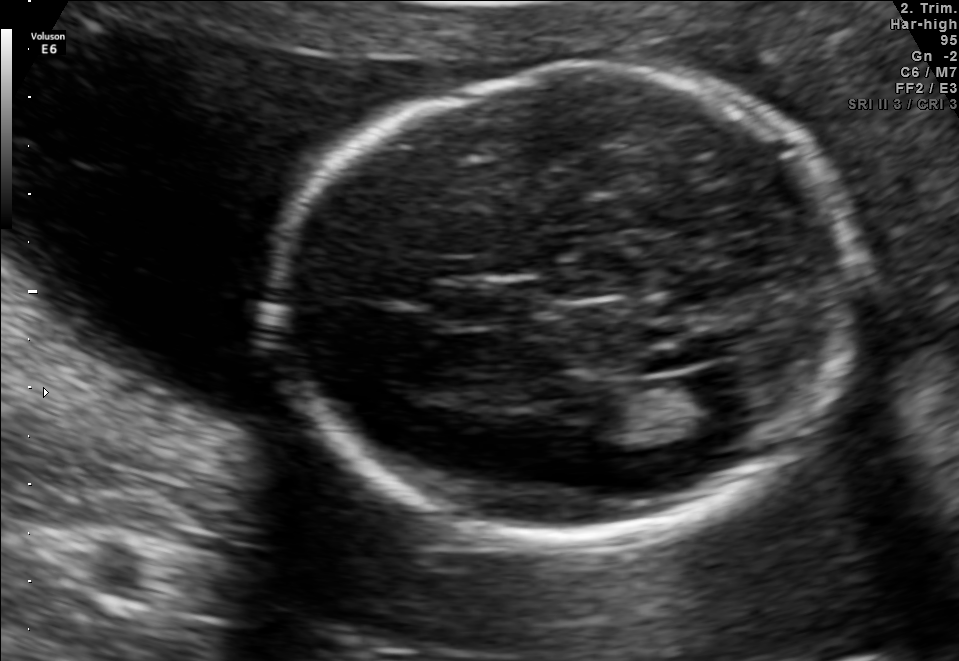
Identify the standard plane in this ultrasound image: fetal abdomen, fetal brain, fetal femur, fetal thorax, maternal cervix, or other. If it's fetal brain and one of the three standard brain planes (trans-thalamic, trans-cerebellum, trans-ventricular), name which.

Fetal brain (trans-ventricular plane)